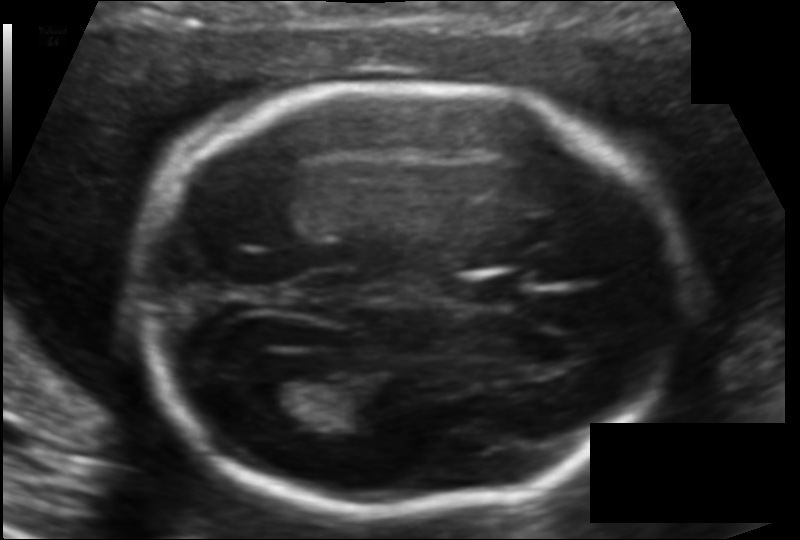
Measure the fetal head circumference shown in this ultrasound image. Image width: 94.1 mm.

Head circumference: 186.6 mm.